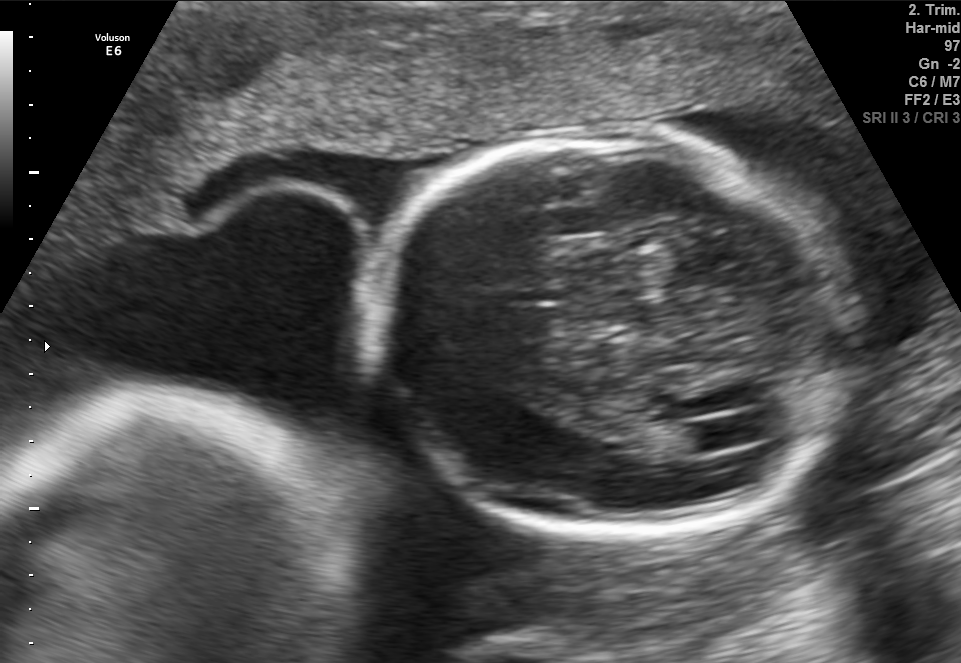
Identify the standard plane in this ultrasound image: fetal abdomen, fetal brain, fetal femur, fetal thorax, maternal cervix, or other. If it's fetal brain and one of the three standard brain planes (trans-thalamic, trans-cerebellum, trans-ventricular), name which.

Fetal brain (trans-ventricular plane)